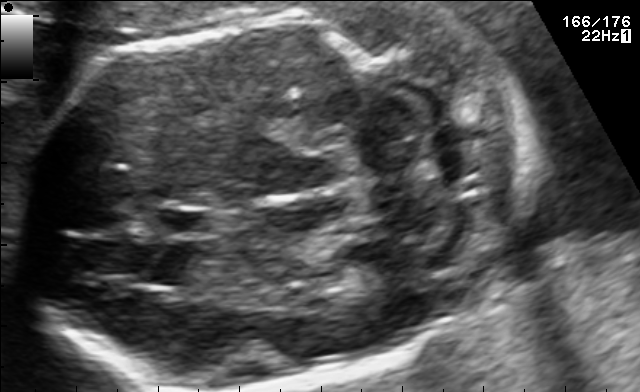
Fetal brain, trans-cerebellum plane. Locate the cavum septum pellucidum.

CSP: [152,207,220,237]